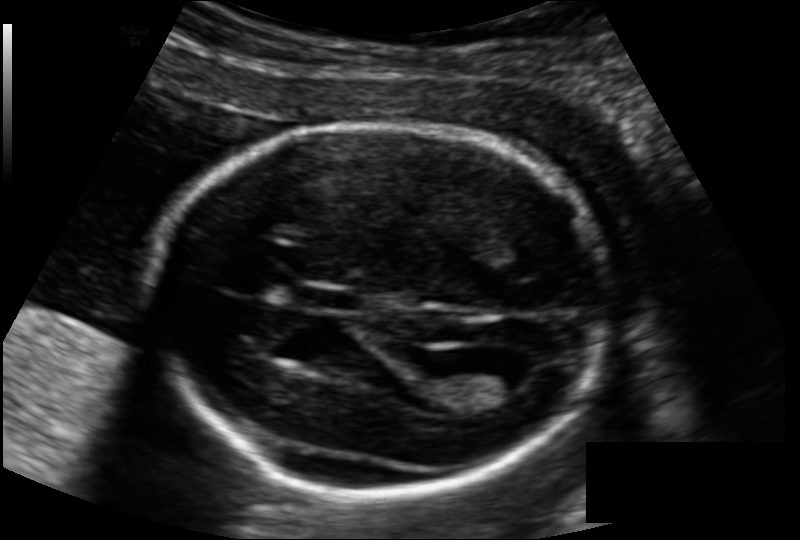
Estimate the fetal head circumference from this 2D ultrasound.

Head circumference: 176.4 mm (image width 106.7 mm).